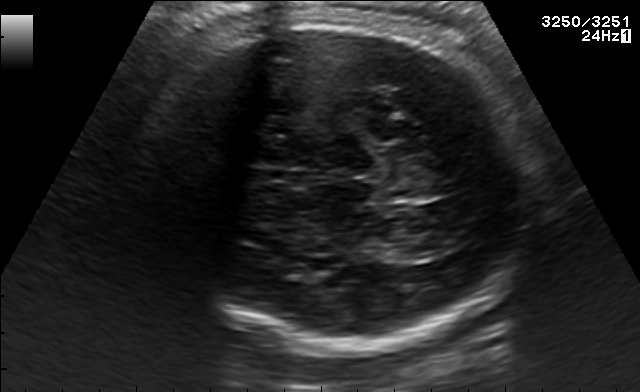
Fetal brain, trans-thalamic plane. Give [x1,y1,x2,y2] bounding boxes for each visible structure among: fetal head, CSP, LV.

Head: [143,20,533,349]